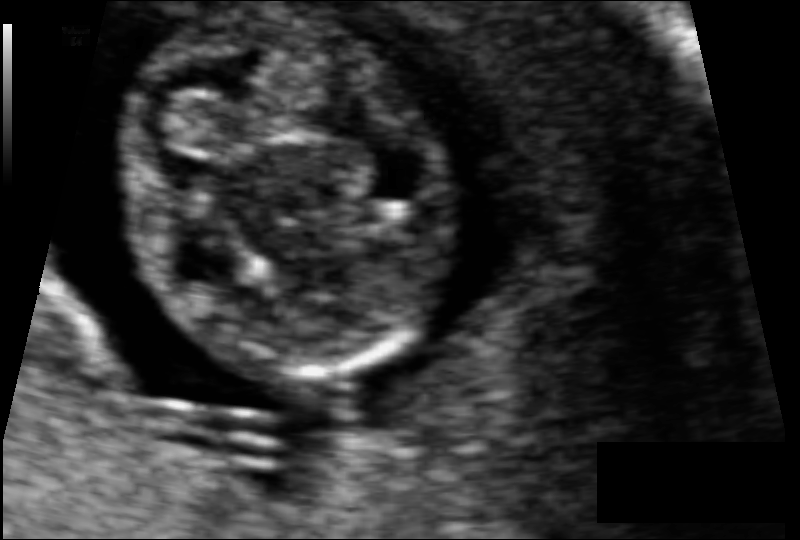
Fetal head ultrasound. Image width: 49.6 mm. Where is the fetal head?

Head bounding box: [118,5,450,382]